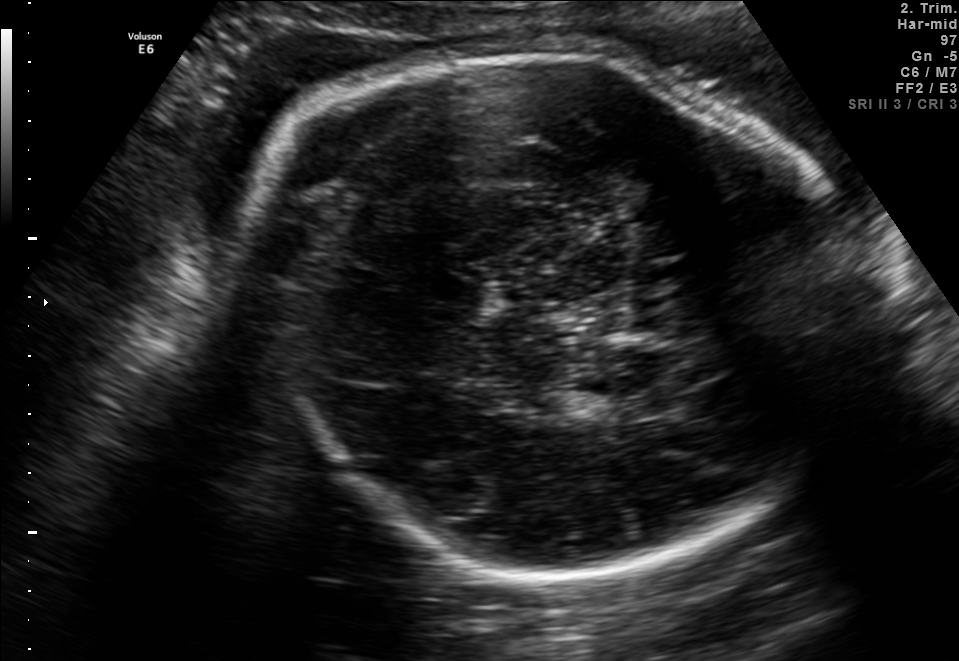
Fetal brain, trans-thalamic plane. Where is the fetal head?

Head bounding box: [247,45,830,576]